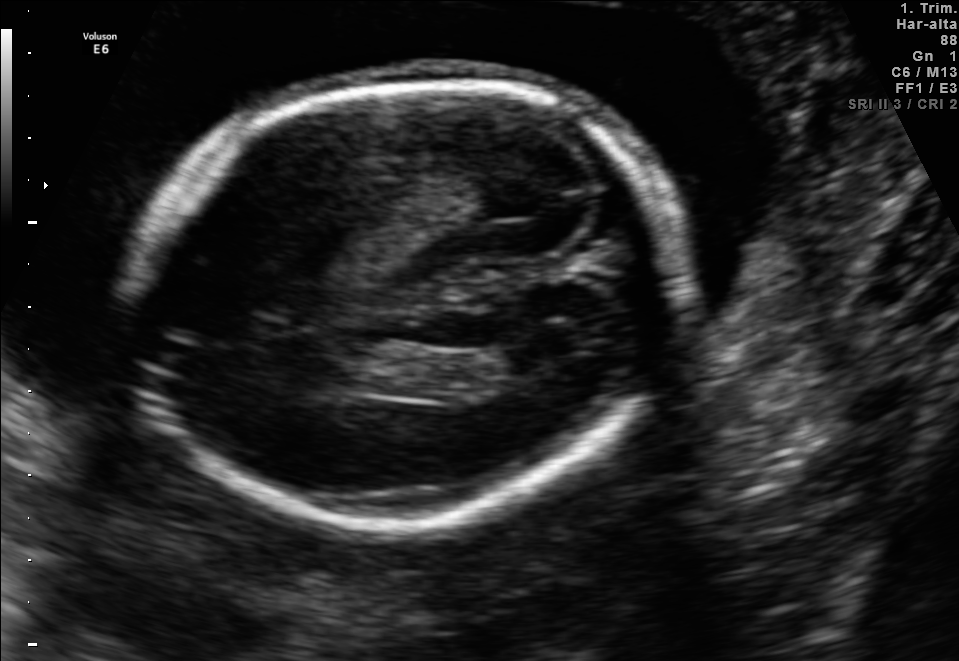
Fetal brain, trans-ventricular plane. Give [x1,y1,x2,y2] bounding boxes for each visible structure among: fetal head, CSP, LV.

Head: [121,73,702,532]